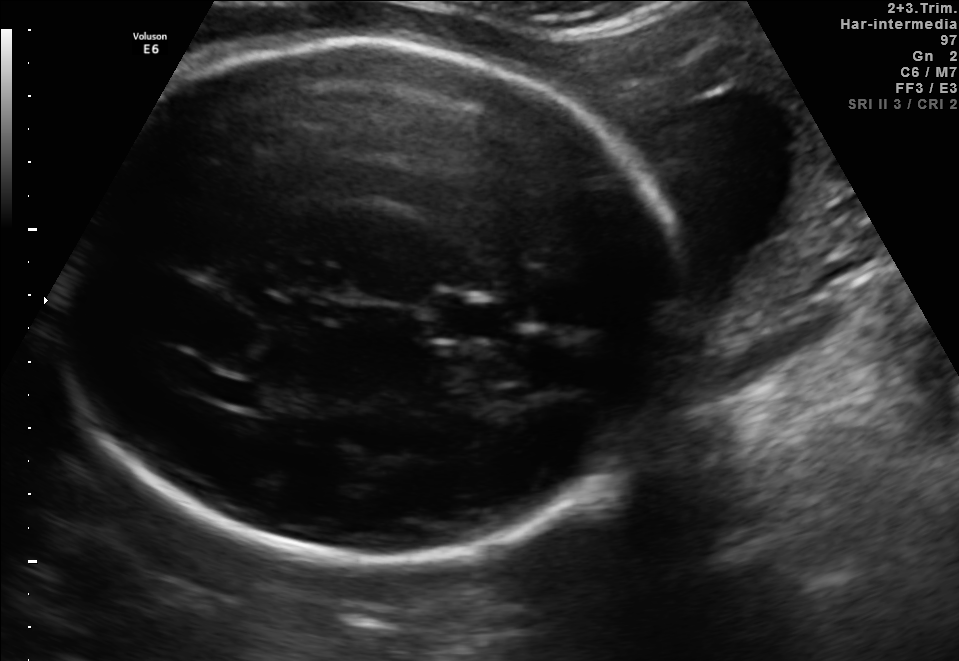
Fetal brain, trans-thalamic plane. Where is the cavum septum pellucidum?

CSP bounding box: [434,305,511,337]